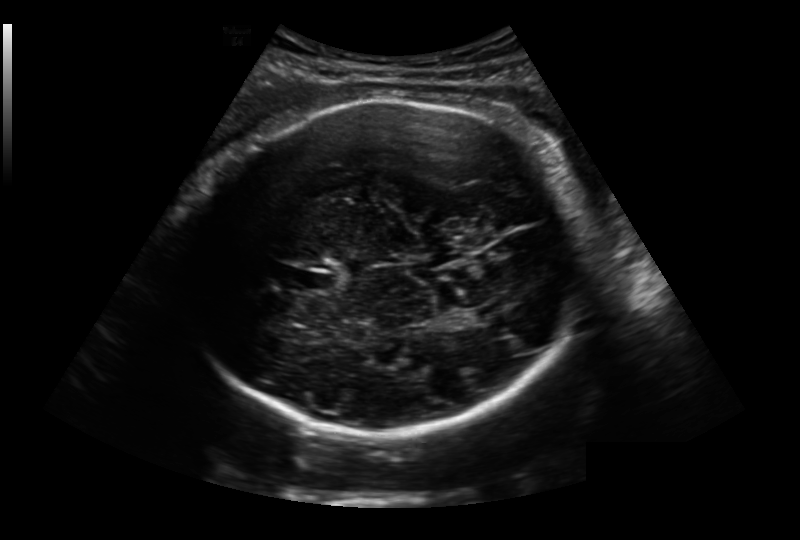
Fetal head ultrasound. Image width: 188.7 mm. Where is the cavum septum pellucidum?

CSP bounding box: [296,267,340,296]